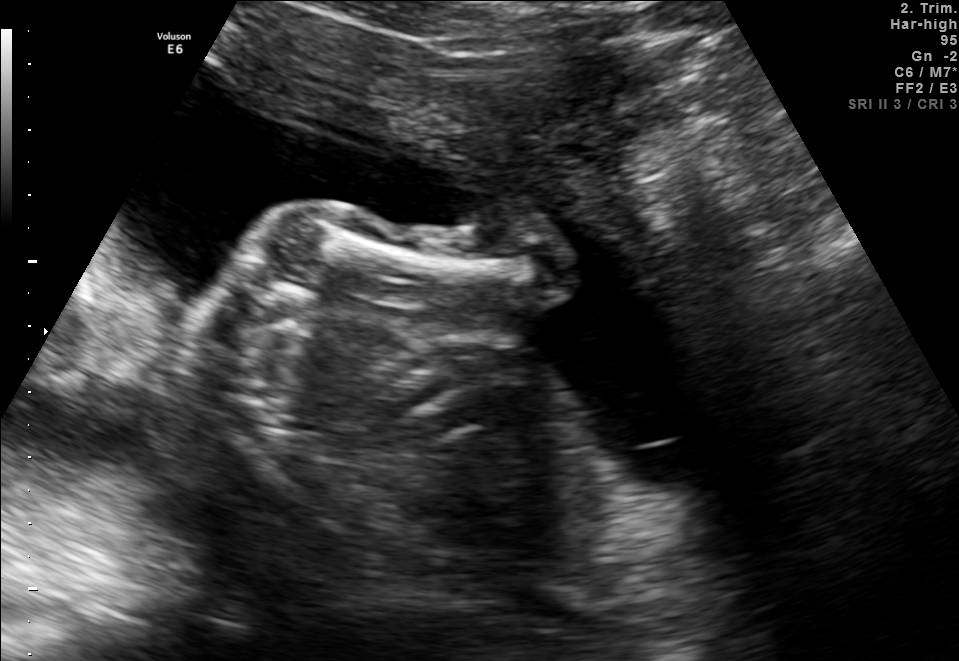
Which standard ultrasound plane is shown: fetal abdomen, fetal brain, fetal femur, fetal thorax, maternal cervix, or other? If it's fetal brain and one of the three standard brain planes (trans-thalamic, trans-cerebellum, trans-ventricular), name which.

Other